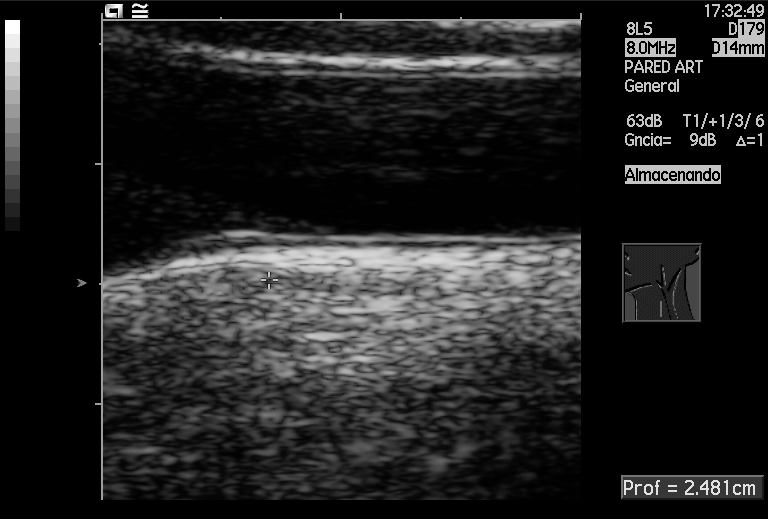
This is a 2D ultrasound frame. Does it show fetal abdomen, fetal brain, fetal femur, fetal thorax, maternal cervix, or other? If it's fetal brain and one of the three standard brain planes (trans-thalamic, trans-cerebellum, trans-ventricular), name which.

Other